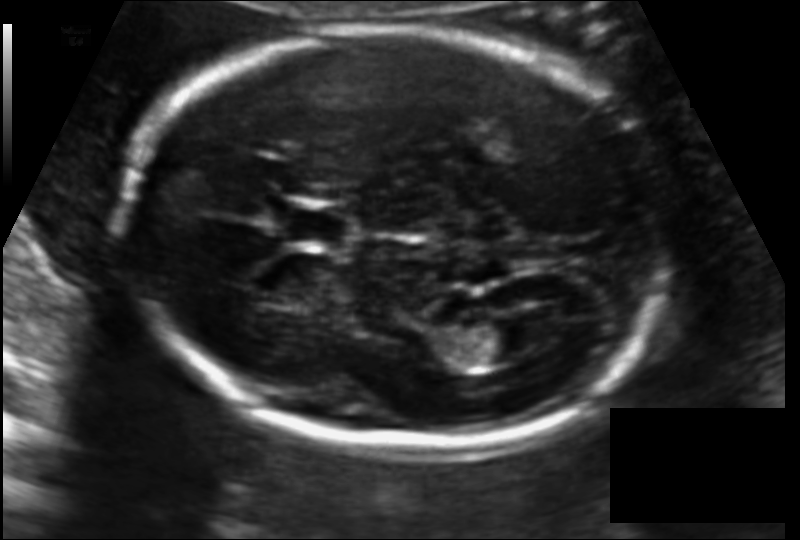
Fetal head ultrasound. Image width: 95.2 mm. Locate the lateral ventricle.

Lateral ventricle: [456,311,541,371]